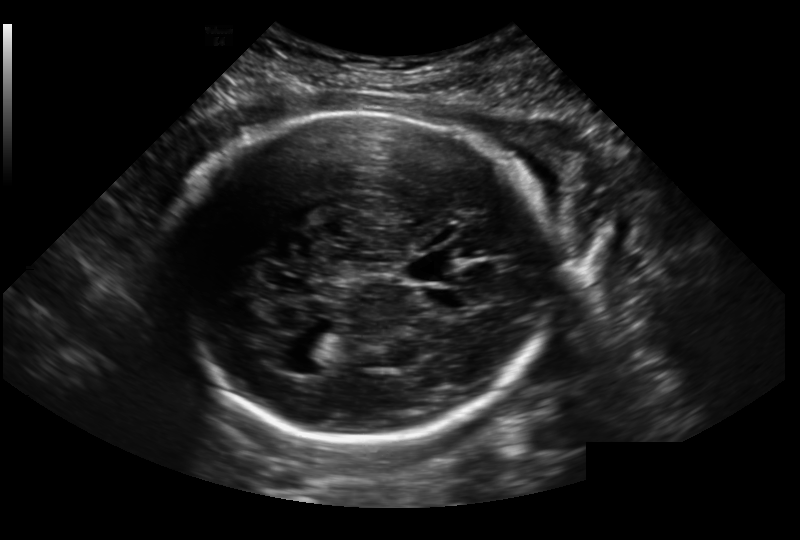
Fetal head ultrasound. Image width: 188.7 mm. Locate the fetal head and, if visible, the cavum septum pellucidum (CSP) and lateral ventricle (LV). Give bounding boxes as [x1,y1,x2,y2].

Head: [176,109,549,443]
CSP: [407,255,452,284]
Lateral ventricle: [281,354,324,377]